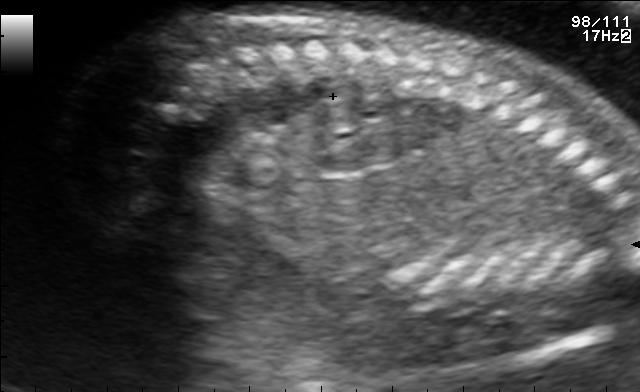
Classify this ultrasound image as one of these — fetal abdomen, fetal brain, fetal femur, fetal thorax, maternal cervix, or other. If it's fetal brain and one of the three standard brain planes (trans-thalamic, trans-cerebellum, trans-ventricular), name which.

Other